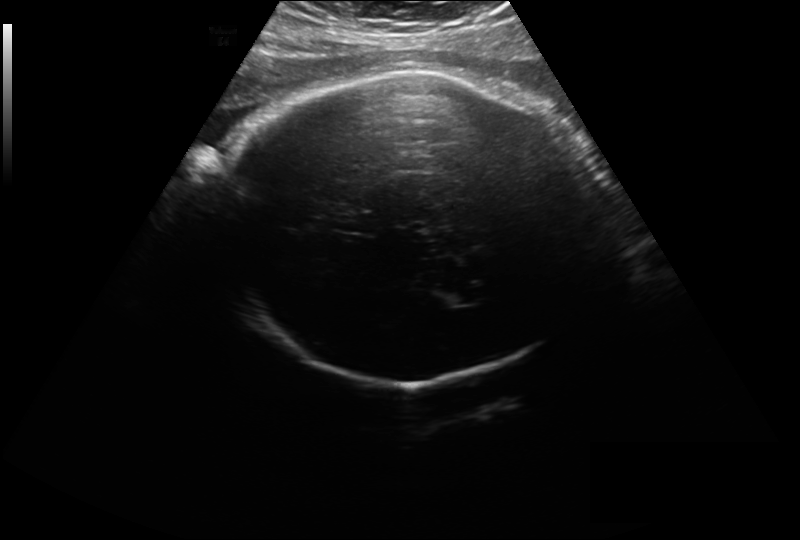
In this fetal head ultrasound, give the bounding box of the fetal head. Image width: 237.5 mm.

[216,70,602,383]